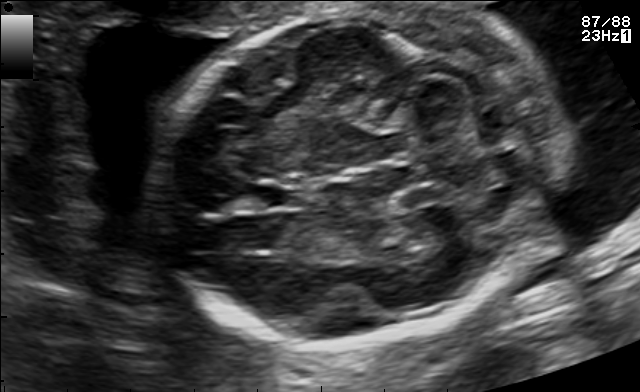
In this fetal brain, trans-cerebellum plane, give bounding boxes for the head outline, cavum septum pellucidum (CSP), and lateral ventricle (LV), where visible.

Head: [153,9,564,345]
CSP: [245,183,301,209]